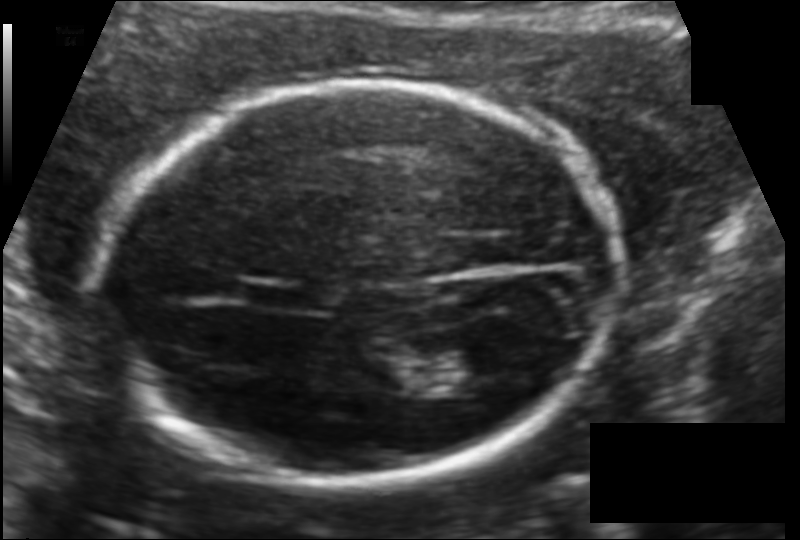
In this fetal head ultrasound, give bounding boxes for the head outline, cavum septum pellucidum (CSP), and lateral ventricle (LV), where visible. Image width: 96.7 mm.

Head: [104,83,624,480]
CSP: [244,277,316,314]
Lateral ventricle: [438,348,511,395]